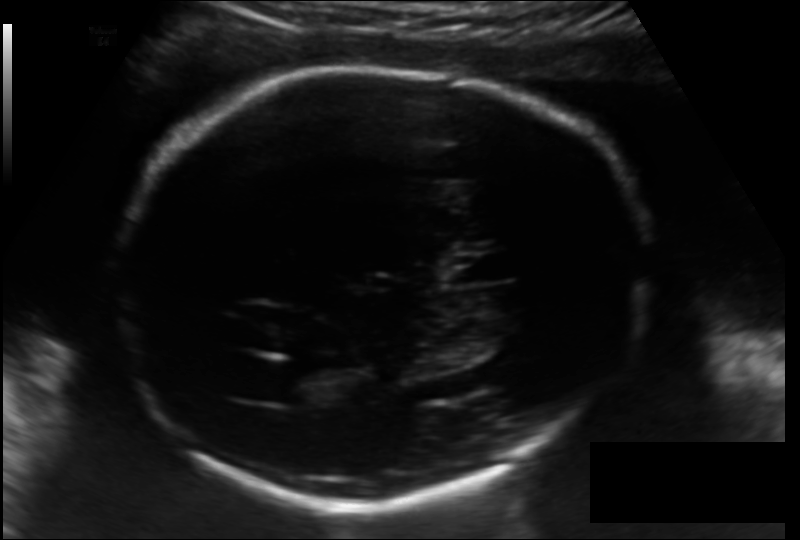
Fetal head ultrasound. Image width: 125.8 mm. Locate the fetal head.

Head: [113,64,648,504]